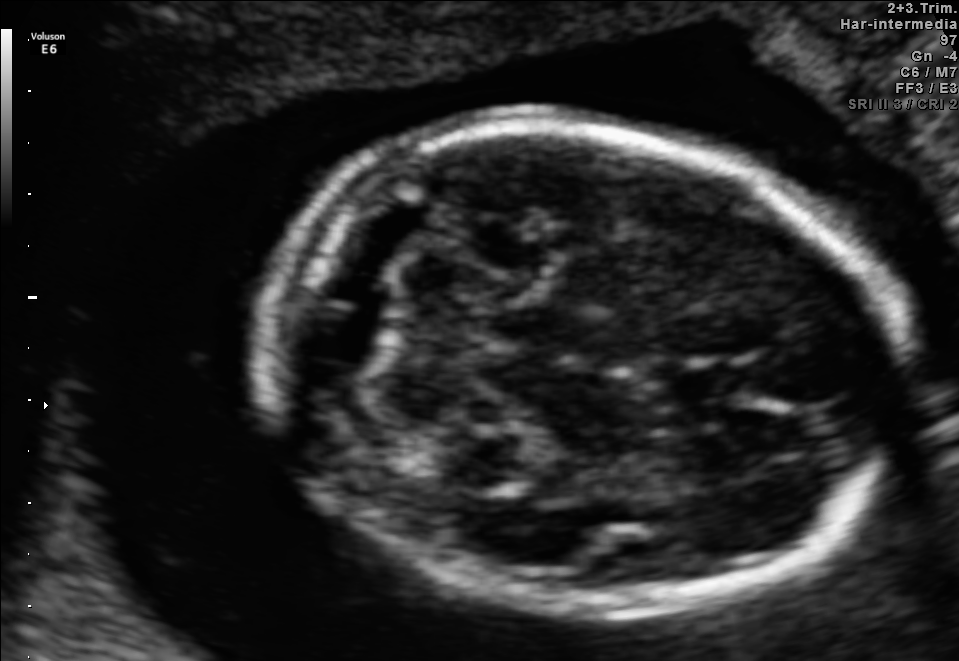
Classify this ultrasound image as one of these — fetal abdomen, fetal brain, fetal femur, fetal thorax, maternal cervix, or other. If it's fetal brain and one of the three standard brain planes (trans-thalamic, trans-cerebellum, trans-ventricular), name which.

Fetal brain (trans-cerebellum plane)